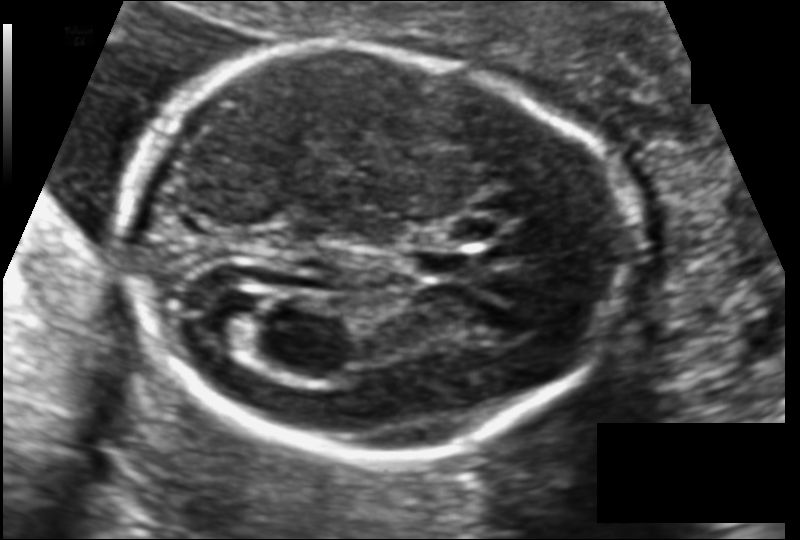
From this fetal ultrasound, estimate the head circumference (image width 93.1 mm).

Head circumference: 172.2 mm.